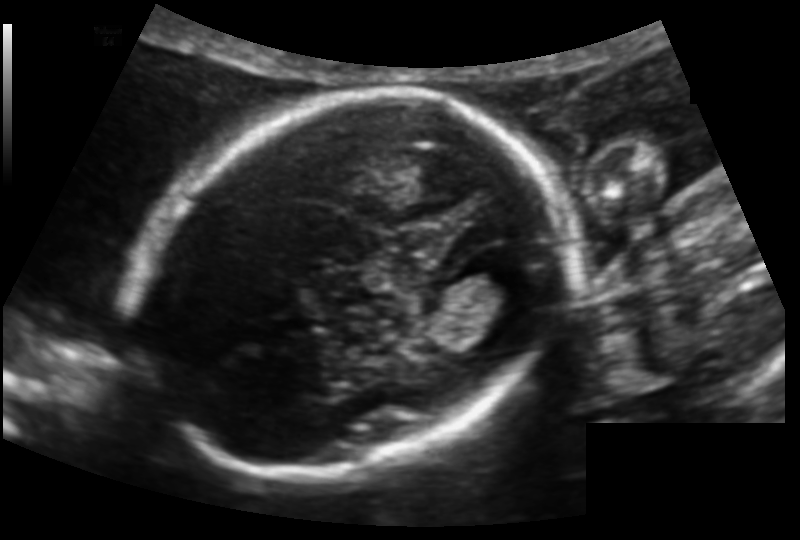
Fetal head ultrasound. Image width: 98.5 mm. Locate the lateral ventricle.

Lateral ventricle: [455,242,531,317]